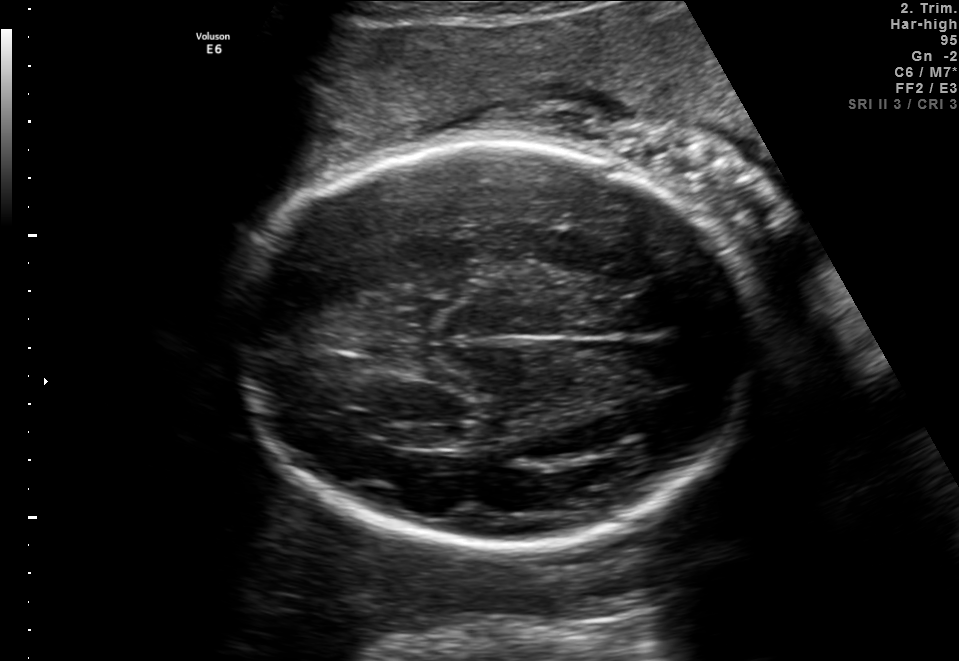
In this fetal brain, trans-thalamic plane, give bounding boxes for the head outline, cavum septum pellucidum (CSP), and lateral ventricle (LV), where visible.

Head: [225,144,764,547]
Lateral ventricle: [384,425,468,448]